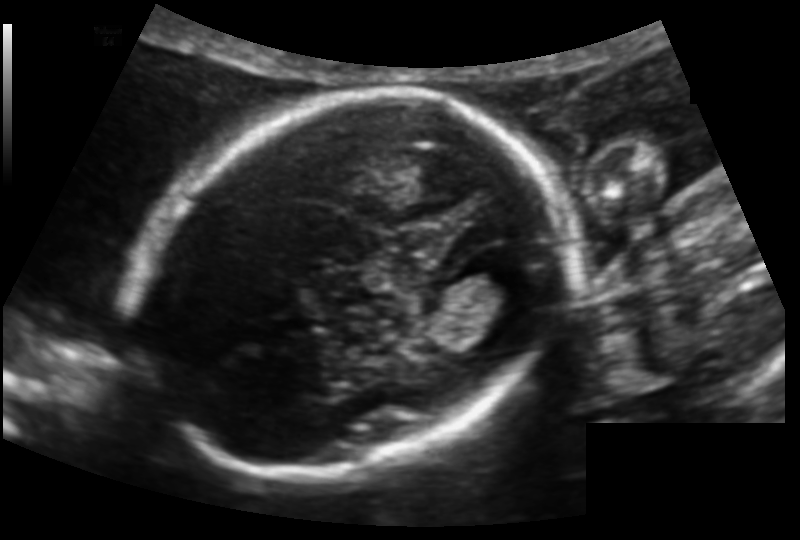
Measure the fetal head circumference shown in this ultrasound image. Image width: 98.5 mm.

Head circumference: 159.1 mm.